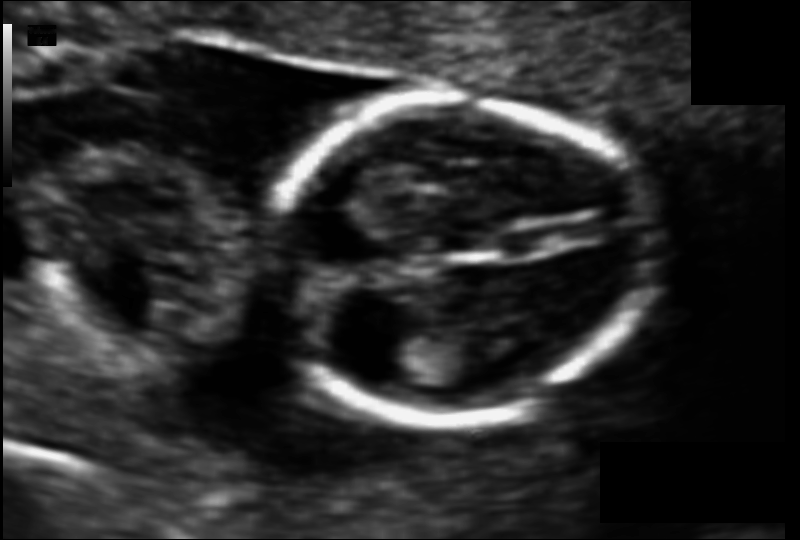
From this fetal ultrasound, estimate the head circumference (image width 66.6 mm).

Head circumference: 95.3 mm.